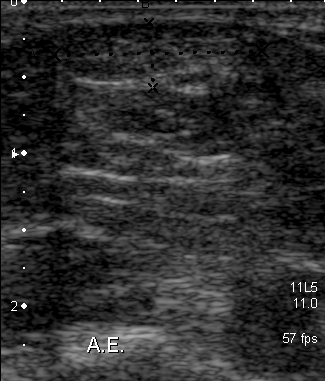
Which standard ultrasound plane is shown: fetal abdomen, fetal brain, fetal femur, fetal thorax, maternal cervix, or other? If it's fetal brain and one of the three standard brain planes (trans-thalamic, trans-cerebellum, trans-ventricular), name which.

Other